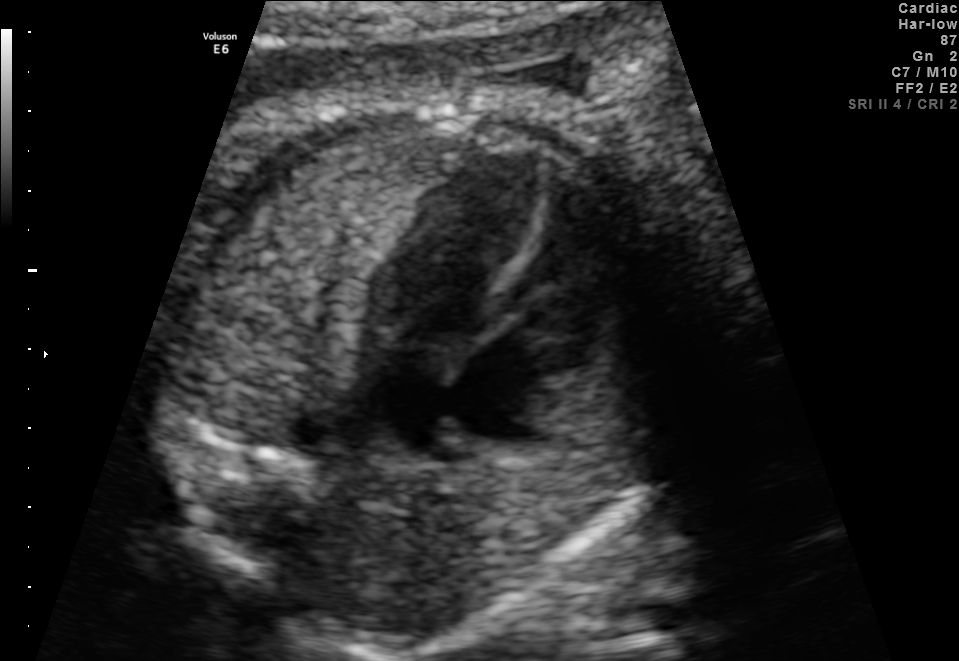
Classify this ultrasound image as one of these — fetal abdomen, fetal brain, fetal femur, fetal thorax, maternal cervix, or other. If it's fetal brain and one of the three standard brain planes (trans-thalamic, trans-cerebellum, trans-ventricular), name which.

Fetal thorax